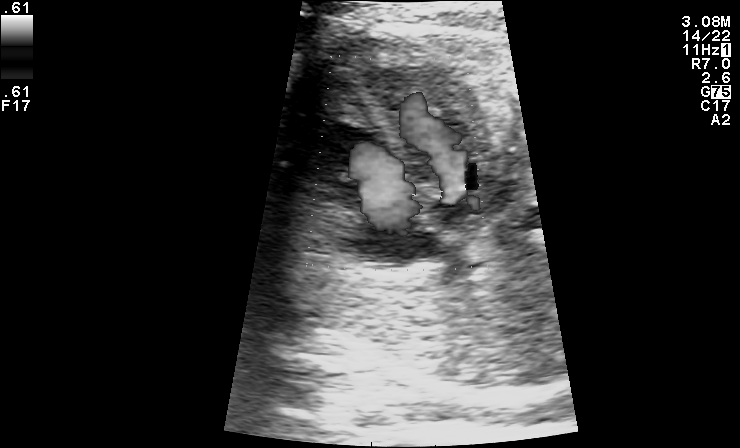
This is a 2D ultrasound frame. Does it show fetal abdomen, fetal brain, fetal femur, fetal thorax, maternal cervix, or other? If it's fetal brain and one of the three standard brain planes (trans-thalamic, trans-cerebellum, trans-ventricular), name which.

Other